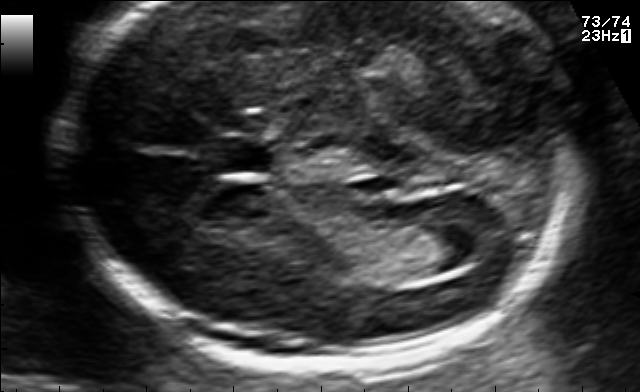
This is a 2D ultrasound frame. Does it show fetal abdomen, fetal brain, fetal femur, fetal thorax, maternal cervix, or other? If it's fetal brain and one of the three standard brain planes (trans-thalamic, trans-cerebellum, trans-ventricular), name which.

Fetal brain (trans-ventricular plane)